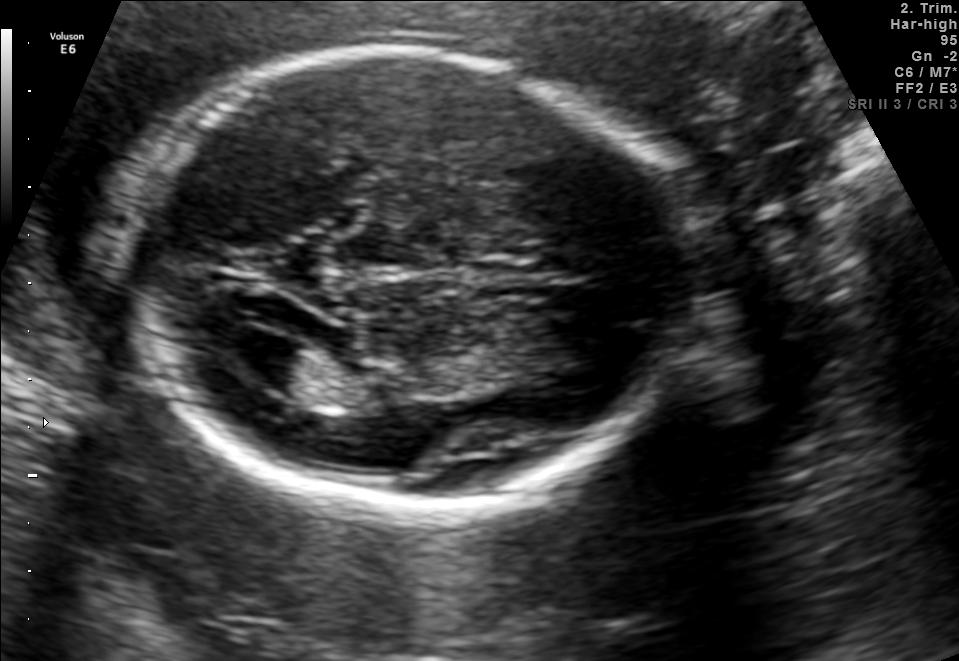
Fetal brain, trans-ventricular plane. Where is the fetal head?

Head bounding box: [115,40,704,521]